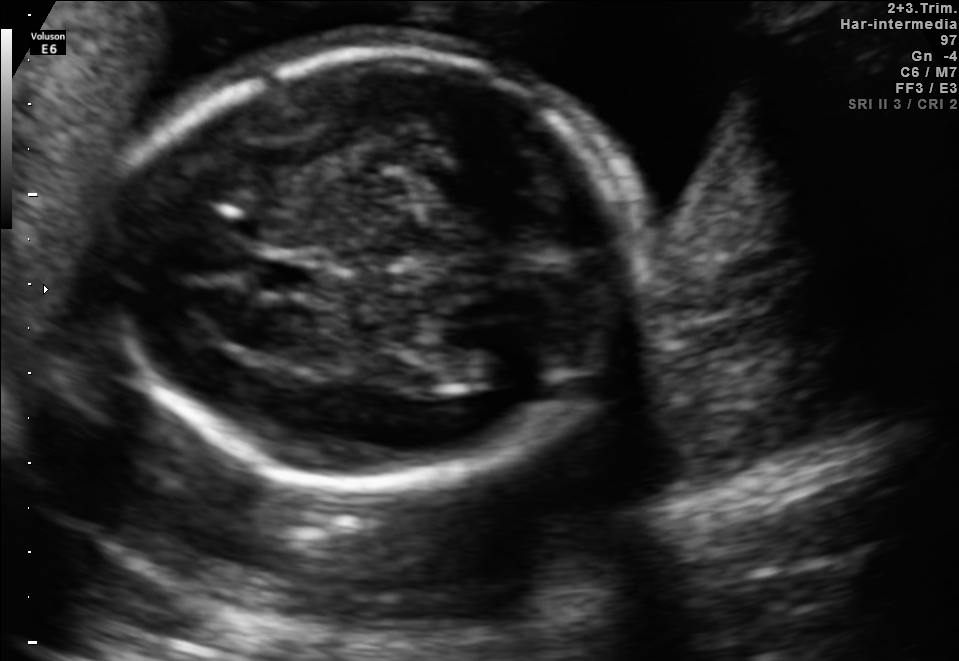
Fetal brain, trans-thalamic plane. Locate the fetal head.

Head: [111,48,648,473]